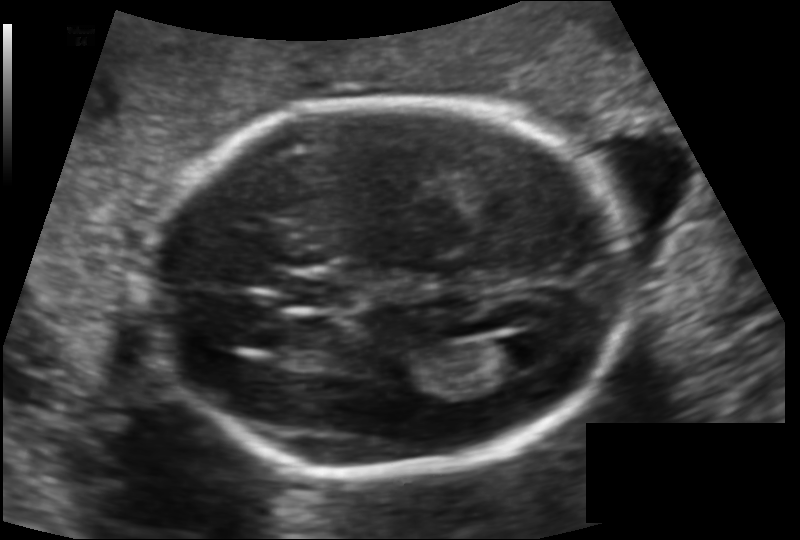
Fetal head ultrasound. Image width: 100.1 mm. Where is the lateral ventricle?

Lateral ventricle bounding box: [482,328,552,378]